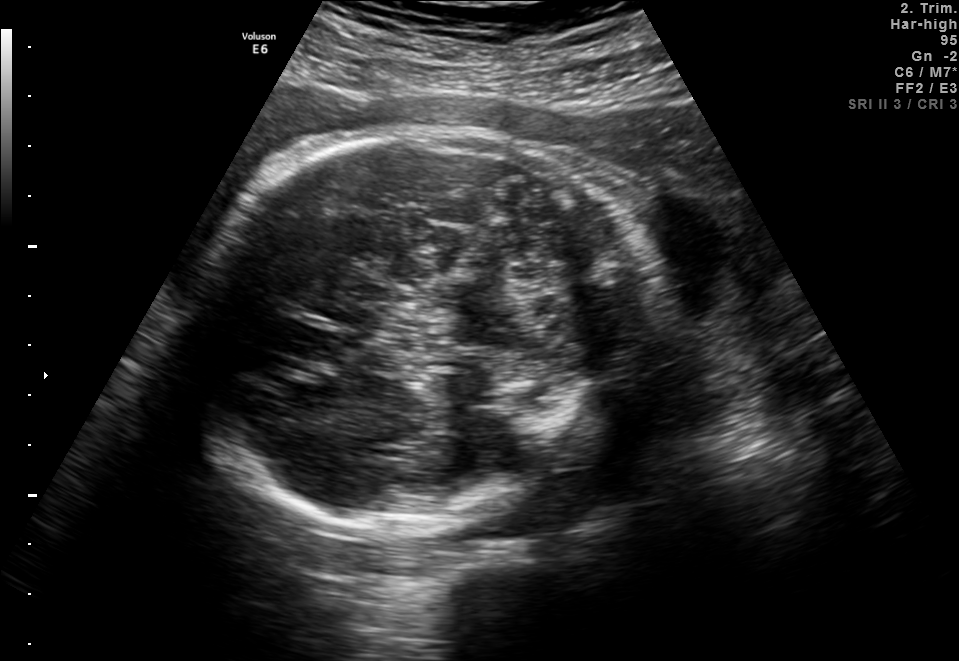
Fetal brain, trans-thalamic plane. Give [x1,y1,x2,y2] bounding boxes for each visible structure among: fetal head, CSP, LV.

Head: [192,130,657,535]